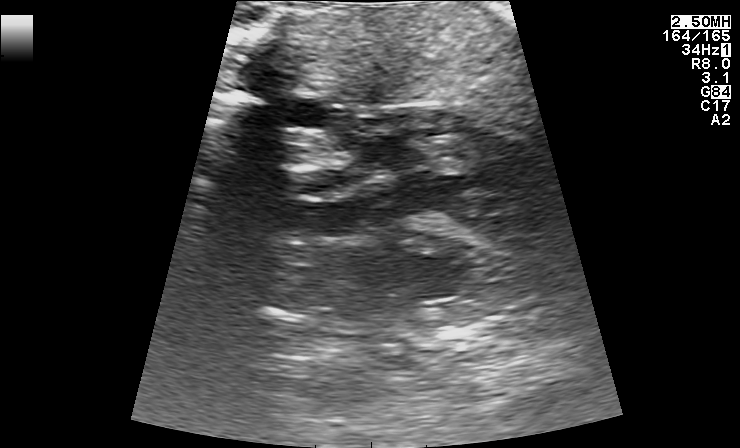
This is a 2D ultrasound frame. Does it show fetal abdomen, fetal brain, fetal femur, fetal thorax, maternal cervix, or other? If it's fetal brain and one of the three standard brain planes (trans-thalamic, trans-cerebellum, trans-ventricular), name which.

Other